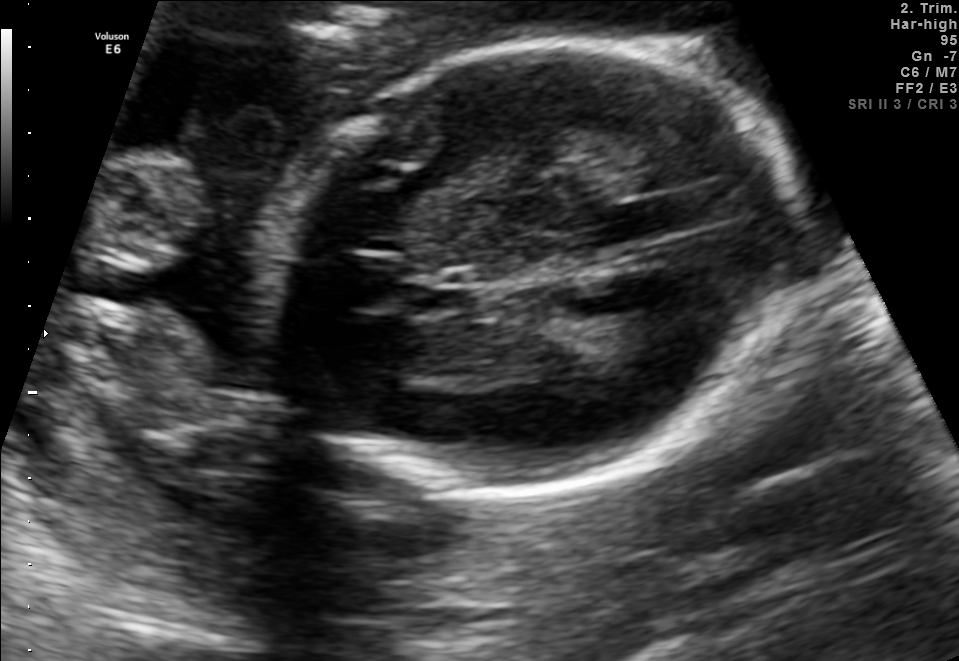
Fetal brain, trans-thalamic plane. Give [x1,y1,x2,y2] bounding boxes for each visible structure among: fetal head, CSP, LV.

Head: [266,41,801,498]
CSP: [403,273,472,317]